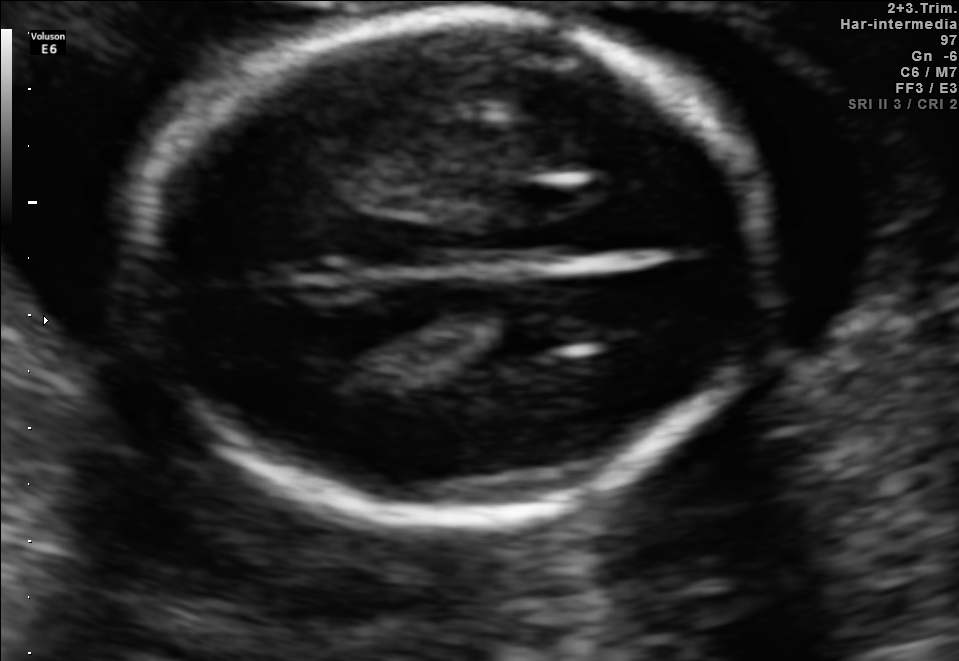
Fetal brain, trans-thalamic plane. Locate the fetal head.

Head: [125,17,768,518]